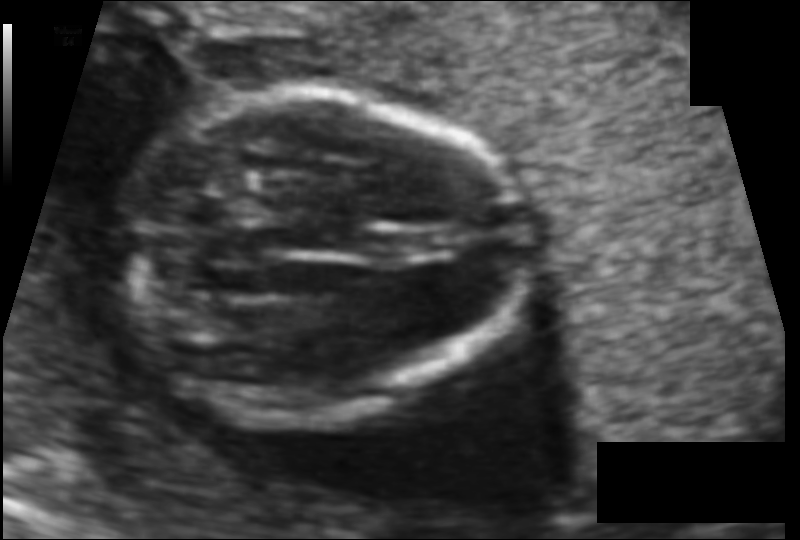
Fetal head ultrasound. Image width: 71.6 mm. Where is the fetal head?

Head bounding box: [124,91,524,422]